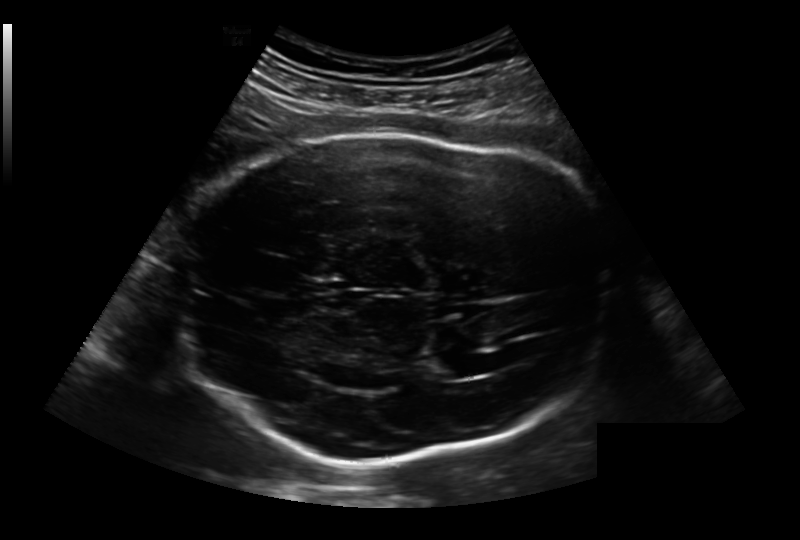
Fetal head ultrasound. Image width: 188.6 mm. Where is the fetal head?

Head bounding box: [170,136,611,462]